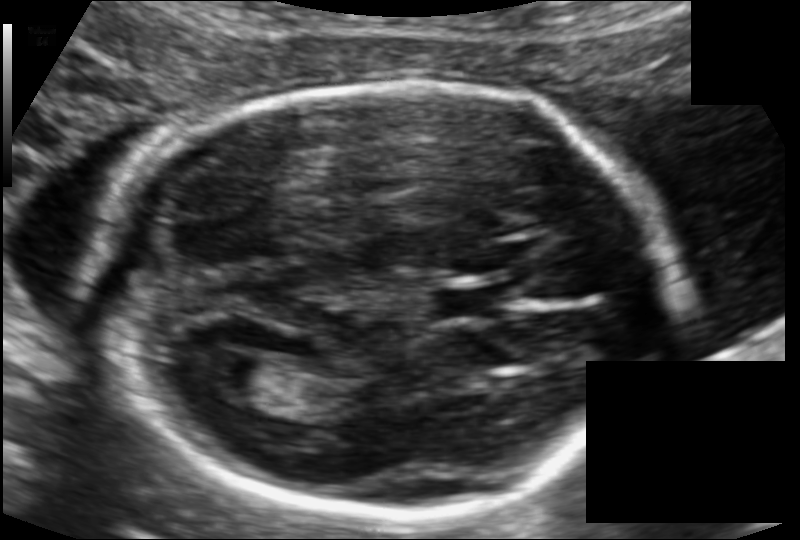
Fetal head ultrasound. Image width: 87.3 mm. Locate the lateral ventricle.

Lateral ventricle: [190,345,282,405]